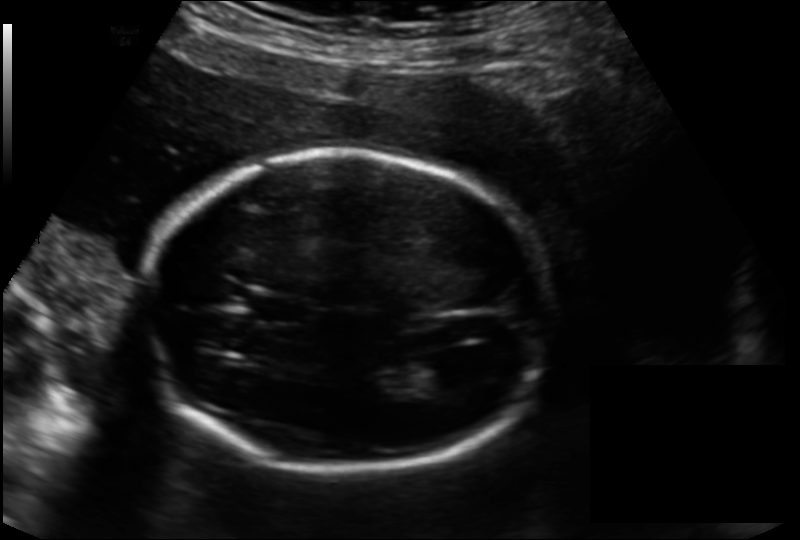
Fetal head ultrasound. Image width: 133.1 mm. Where is the cavum septum pellucidum?

CSP bounding box: [251,292,315,329]